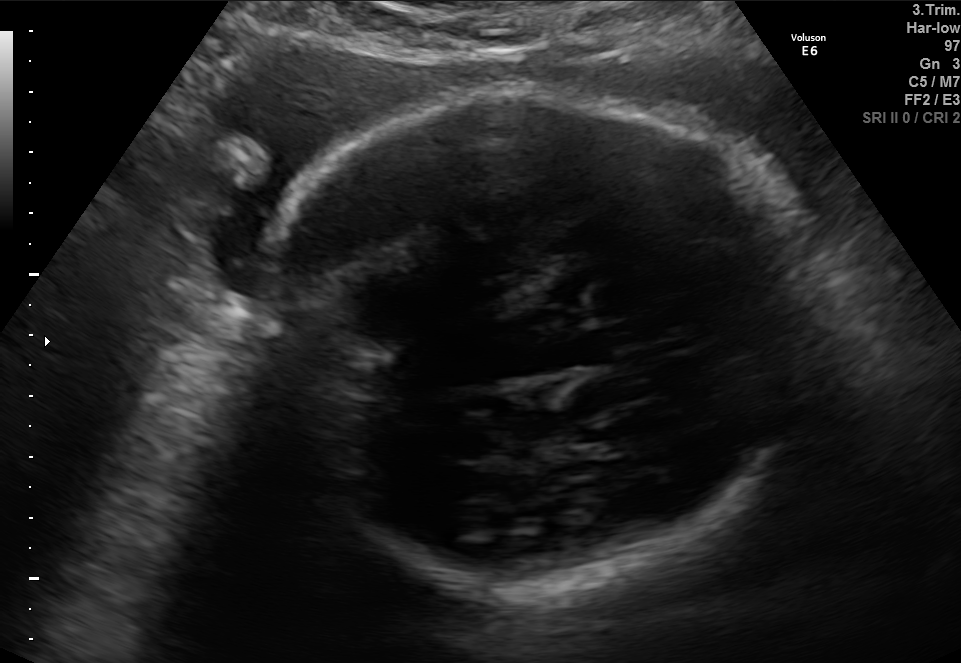
In this fetal brain, trans-thalamic plane, give the bounding box of the fetal head.

[254,91,806,594]